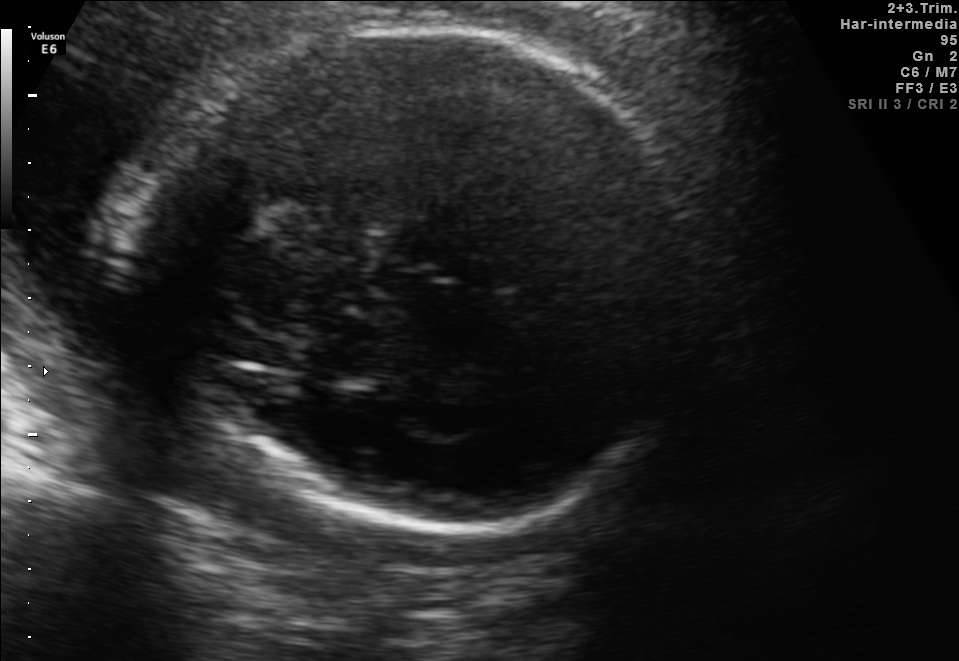
Fetal brain, trans-thalamic plane. Locate the fetal head and, if visible, the cavum septum pellucidum (CSP) and lateral ventricle (LV). Give bounding boxes as [x1,y1,x2,y2].

Head: [135,22,698,531]